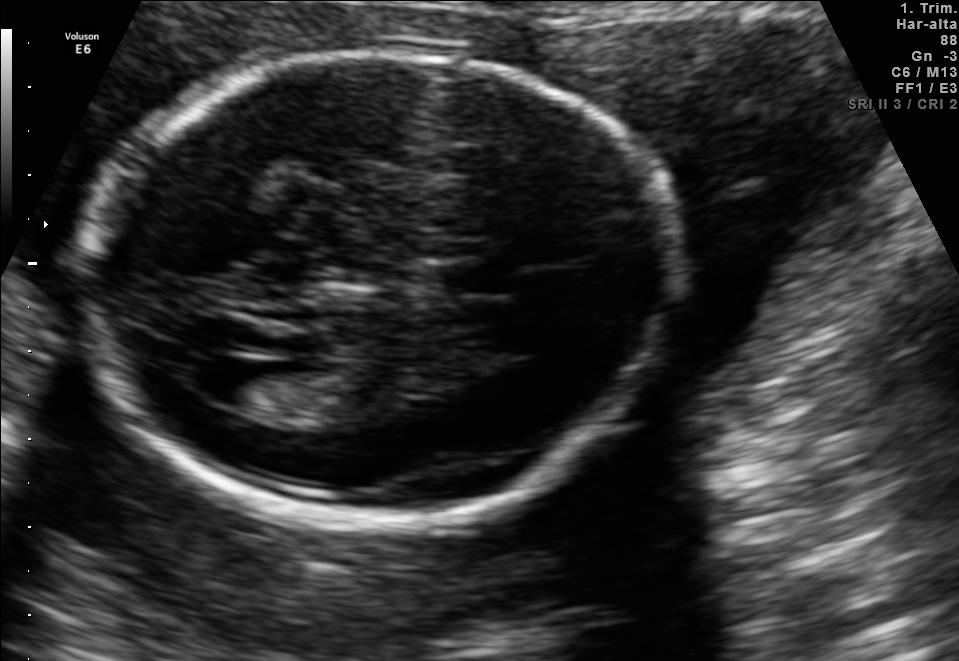
Fetal brain, trans-ventricular plane. Give [x1,y1,x2,y2] bounding boxes for each visible structure among: fetal head, CSP, LV.

Head: [67,46,692,527]
CSP: [433,257,526,299]
Lateral ventricle: [178,344,265,412]